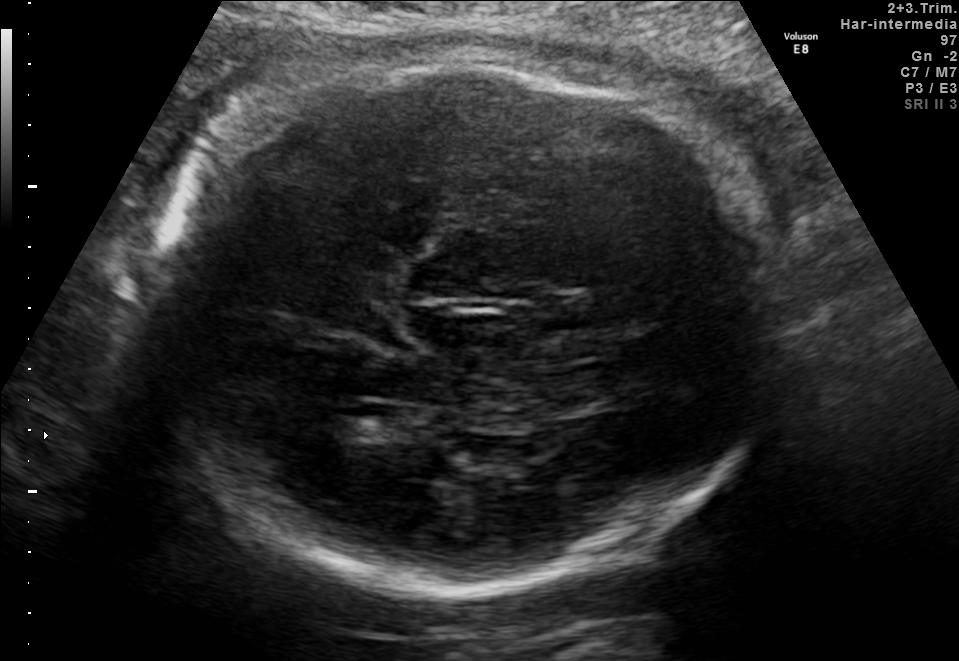
Fetal brain, trans-thalamic plane. Locate the lateral ventricle.

Lateral ventricle: [335,400,416,440]